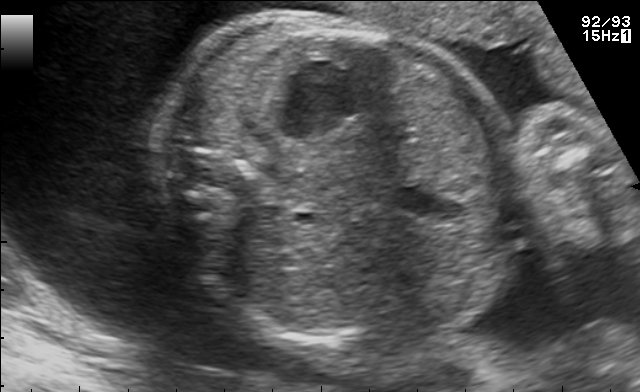
Which standard ultrasound plane is shown: fetal abdomen, fetal brain, fetal femur, fetal thorax, maternal cervix, or other? If it's fetal brain and one of the three standard brain planes (trans-thalamic, trans-cerebellum, trans-ventricular), name which.

Fetal abdomen